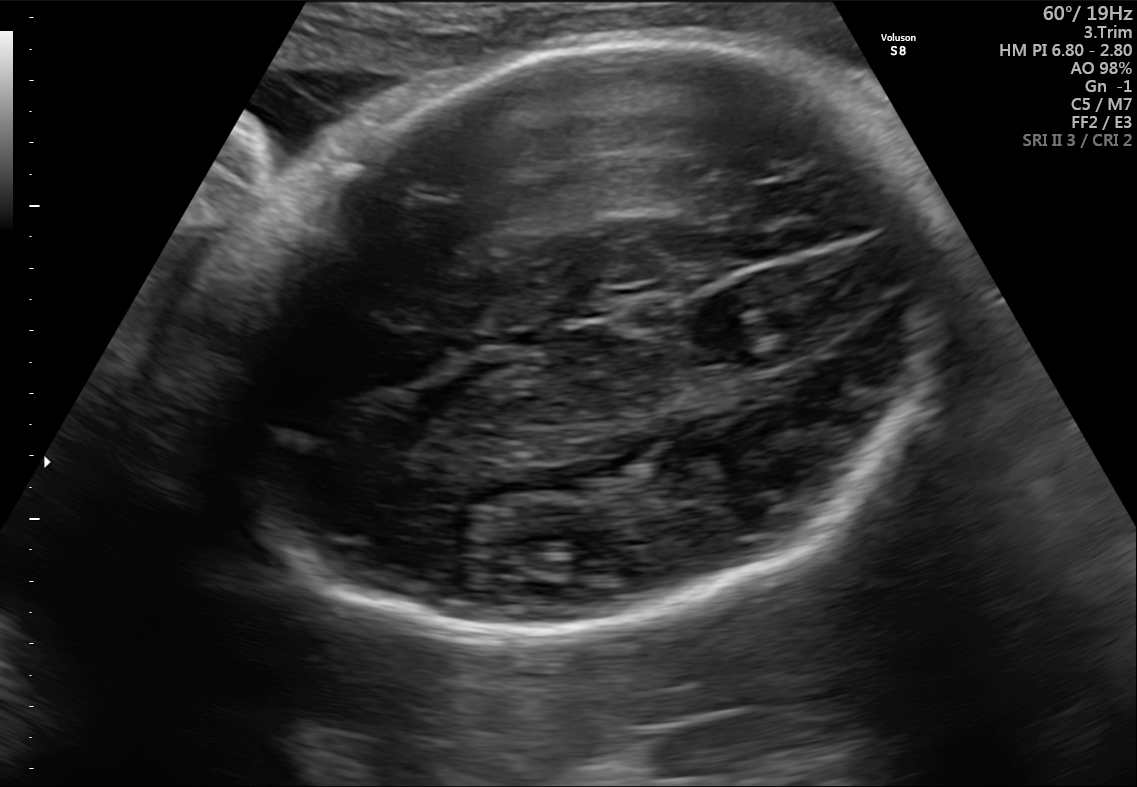
Fetal brain, trans-thalamic plane. Where is the fetal head?

Head bounding box: [210,42,967,641]